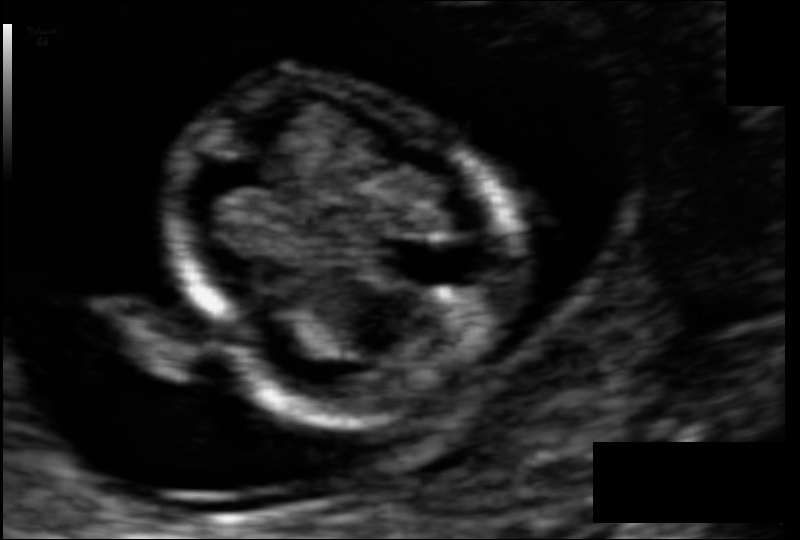
From this fetal ultrasound, estimate the head circumference (image width 47.3 mm).

Head circumference: 67.2 mm.